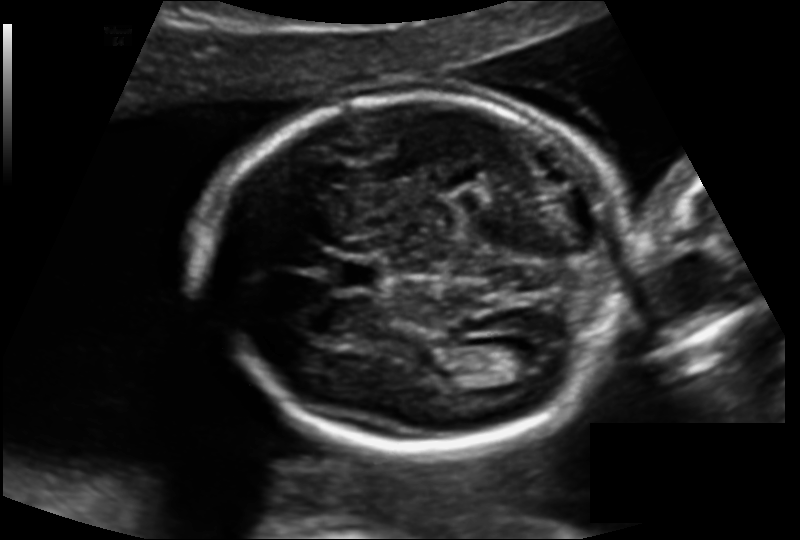
Fetal head ultrasound. Image width: 110.2 mm. Where is the cavum septum pellucidum?

CSP bounding box: [334,259,379,291]